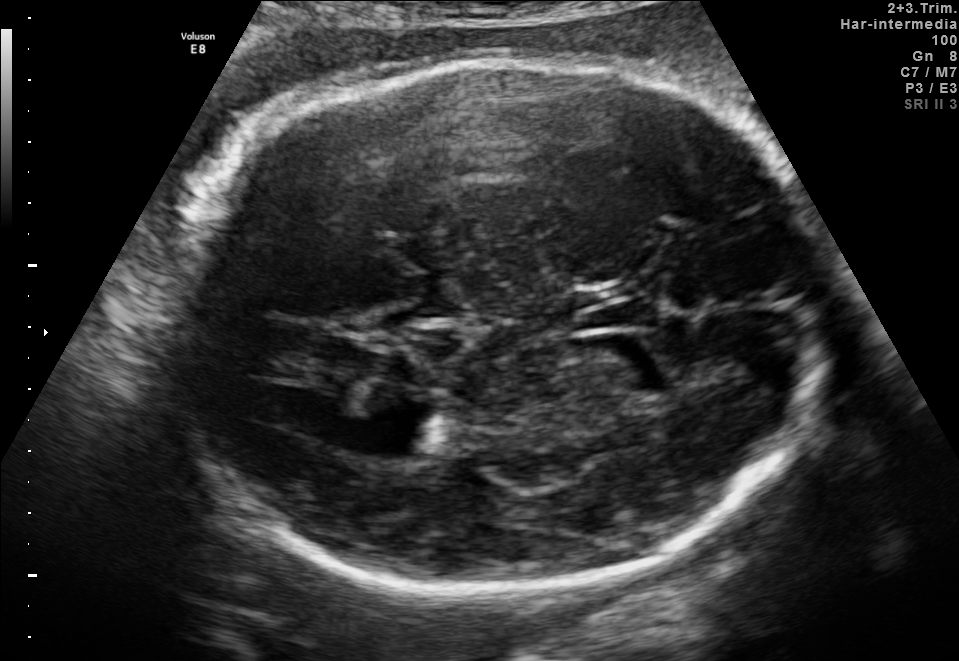
Fetal brain, trans-thalamic plane. Where is the lateral ventricle?

Lateral ventricle bounding box: [372,407,452,455]